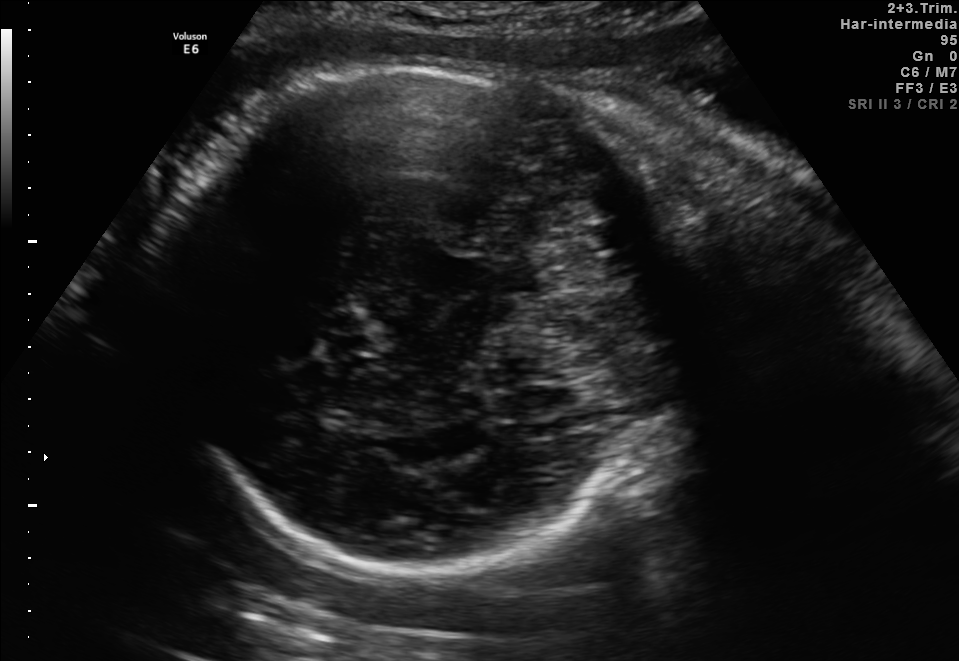
Fetal brain, trans-cerebellum plane. Locate the fetal head.

Head: [165,62,672,571]